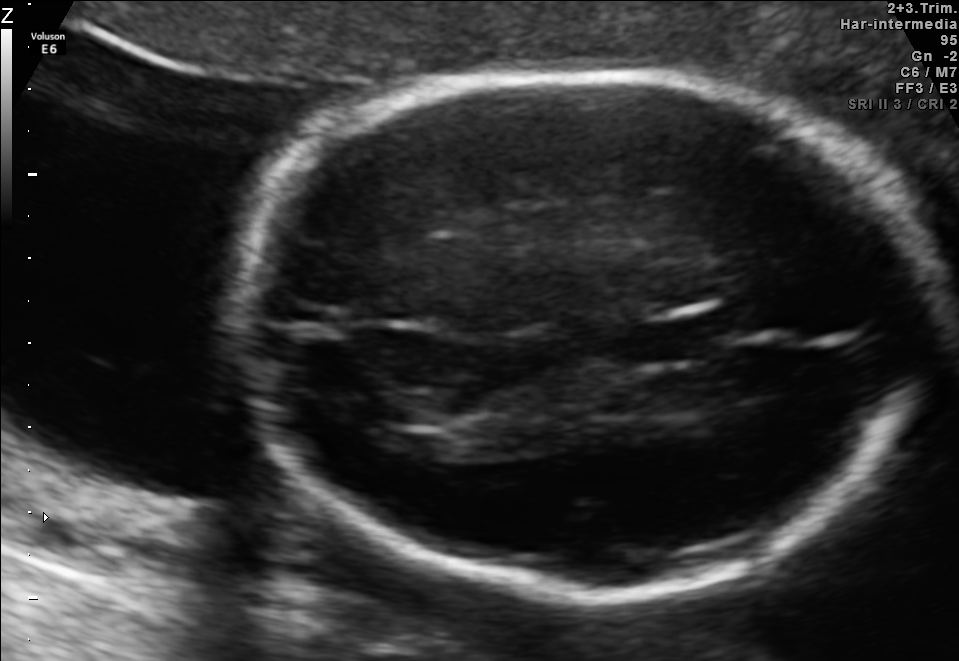
In this fetal brain, trans-thalamic plane, give the bounding box of the fetal head.

[250,70,927,595]